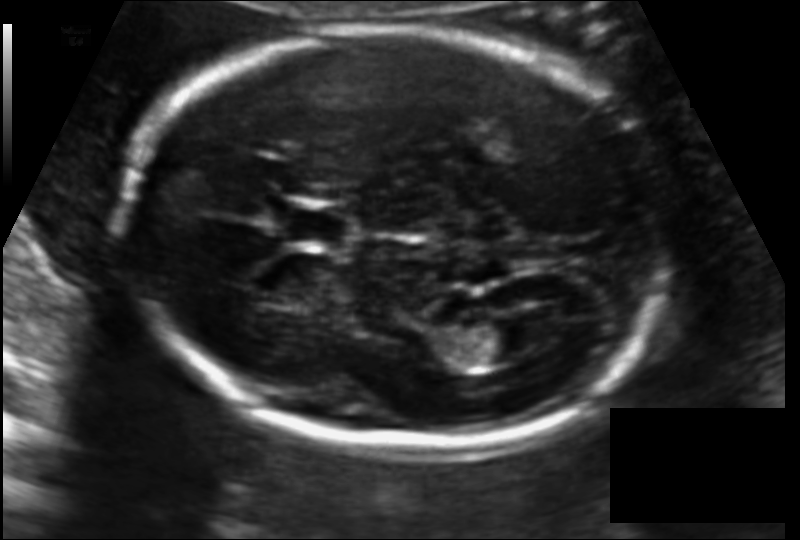
Fetal head ultrasound. Image width: 95.2 mm. Locate the cavum septum pellucidum.

CSP: [275,200,355,252]